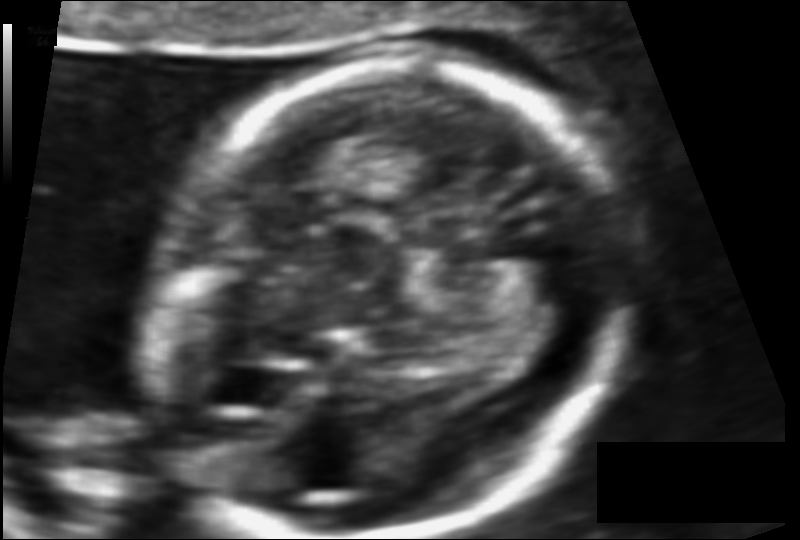
Fetal head ultrasound. Image width: 66.0 mm. Give [x1,y1,x2,y2] bounding boxes for each visible structure among: fetal head, CSP, LV.

Head: [143,65,626,536]